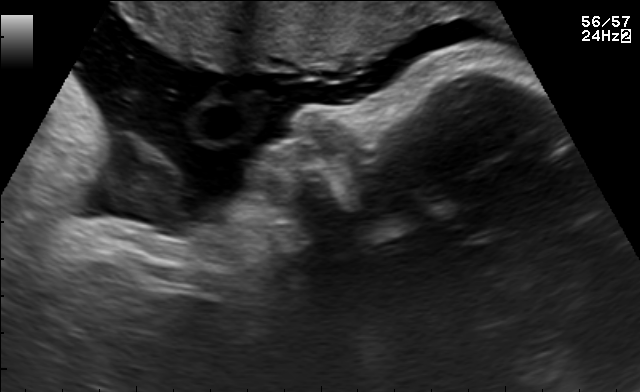
This is a 2D ultrasound frame. Does it show fetal abdomen, fetal brain, fetal femur, fetal thorax, maternal cervix, or other? If it's fetal brain and one of the three standard brain planes (trans-thalamic, trans-cerebellum, trans-ventricular), name which.

Other